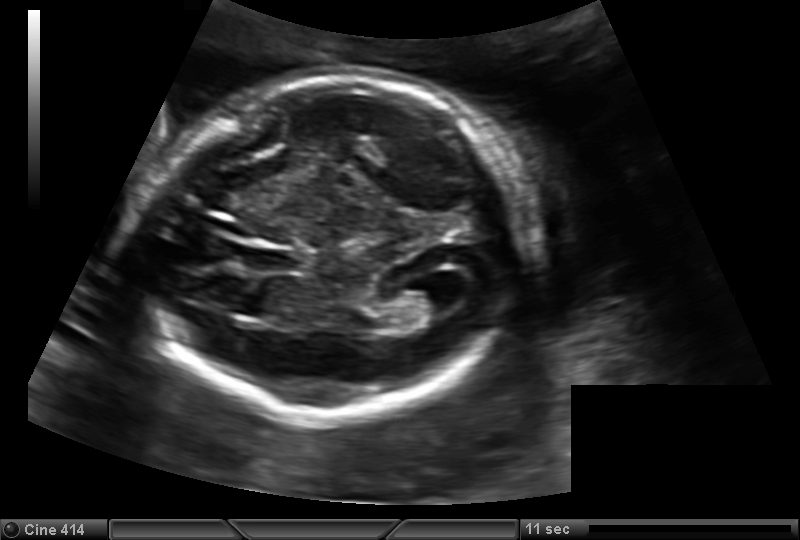
In this fetal head ultrasound, give the bounding box of the fetal head. Image width: 120.0 mm.

[143,76,523,417]